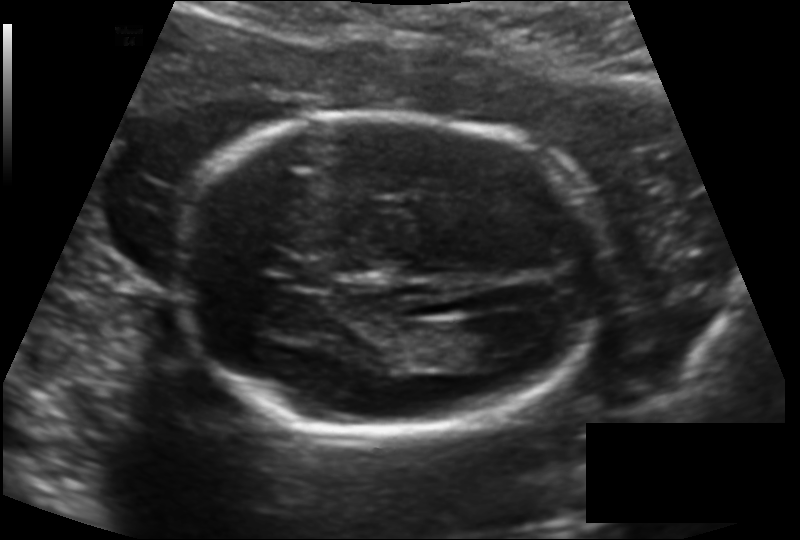
Fetal head ultrasound. Image width: 110.7 mm. Where is the lateral ventricle?

Lateral ventricle bounding box: [439,318,519,370]